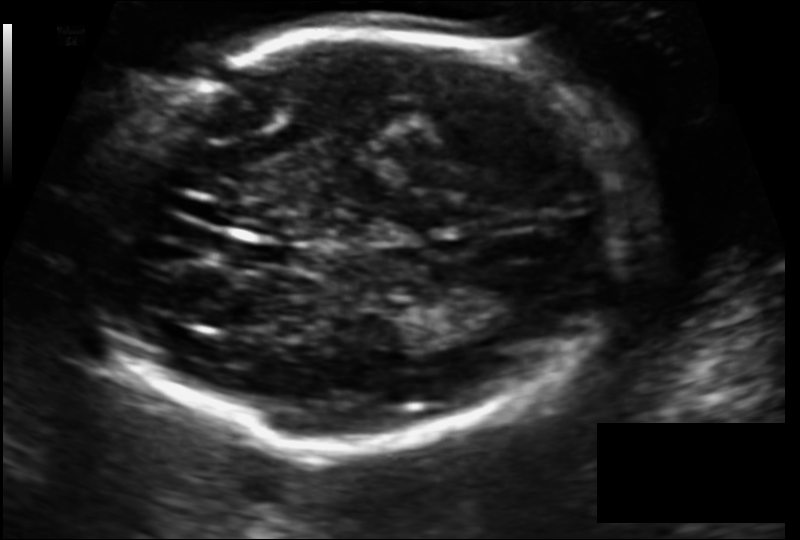
Fetal head ultrasound. Image width: 98.9 mm. Locate the lateral ventricle.

Lateral ventricle: [459,261,555,331]